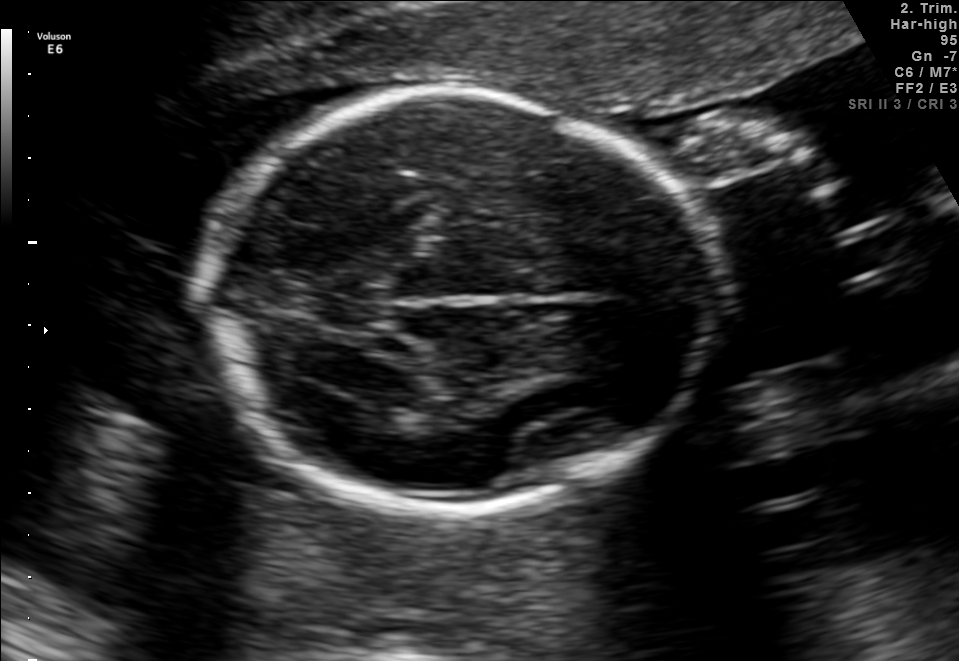
Fetal brain, trans-thalamic plane. Locate the fetal head and, if visible, the cavum septum pellucidum (CSP) and lateral ventricle (LV). Give bounding boxes as [x1,y1,x2,y2].

Head: [202,93,711,508]
Lateral ventricle: [326,345,443,419]